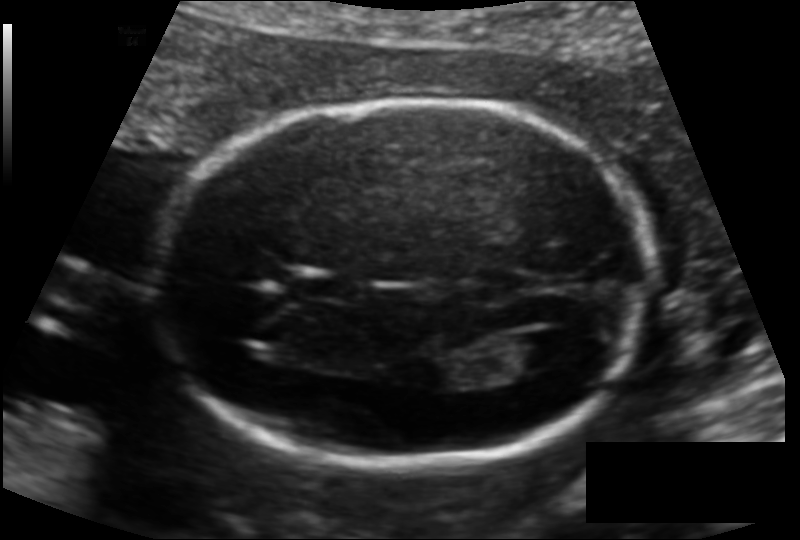
Fetal head ultrasound. Image width: 102.6 mm. Where is the fetal head?

Head bounding box: [155,99,650,466]